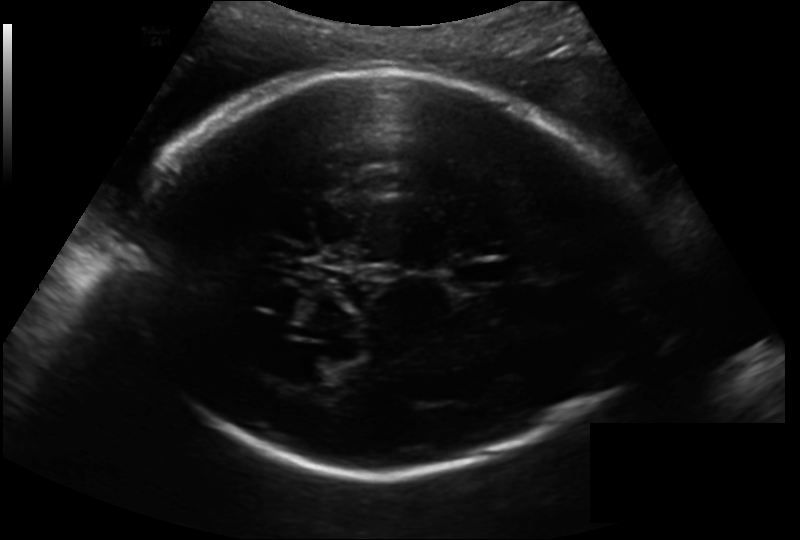
Fetal head ultrasound. Image width: 154.5 mm. Locate the lateral ventricle.

Lateral ventricle: [284,355,340,385]